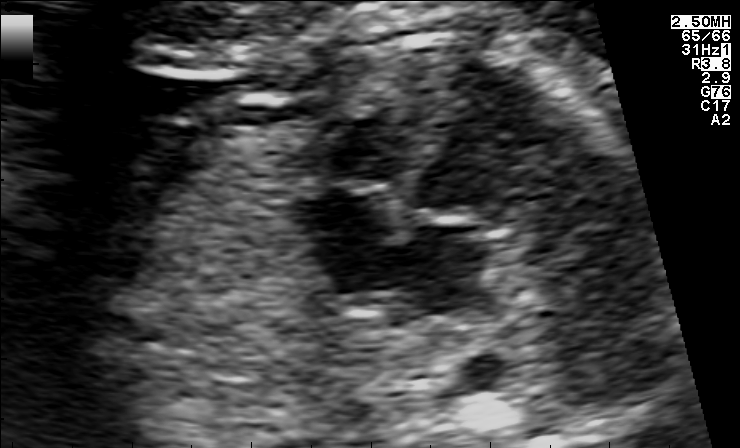
This is a 2D ultrasound frame. Does it show fetal abdomen, fetal brain, fetal femur, fetal thorax, maternal cervix, or other? If it's fetal brain and one of the three standard brain planes (trans-thalamic, trans-cerebellum, trans-ventricular), name which.

Fetal thorax